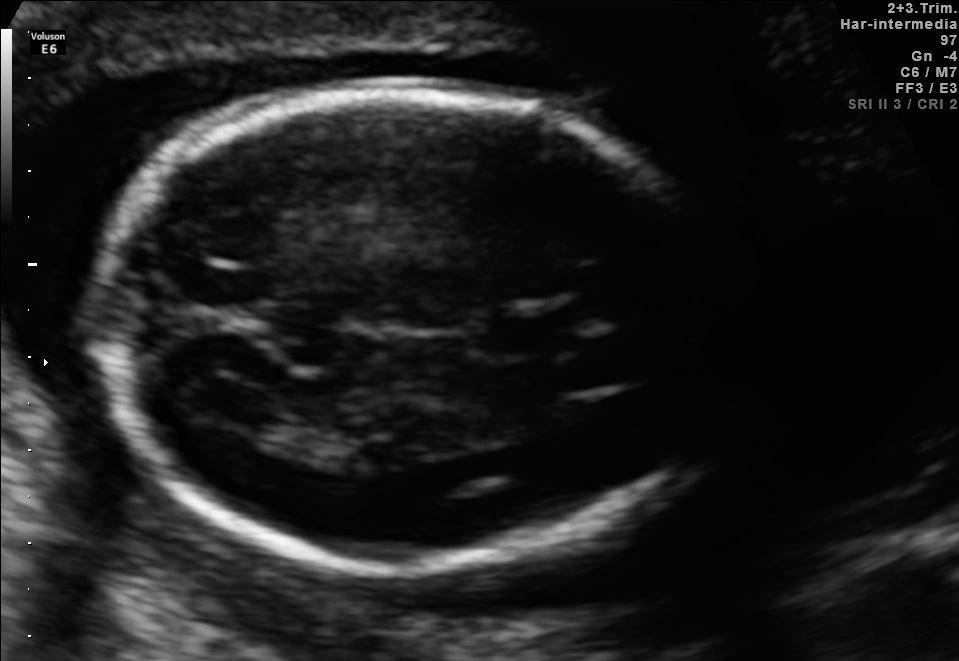
Fetal brain, trans-ventricular plane. Give [x1,y1,x2,y2] bounding boxes for each visible structure among: fetal head, CSP, LV.

Head: [82,78,753,589]
CSP: [487,317,565,351]
Lateral ventricle: [193,372,274,436]